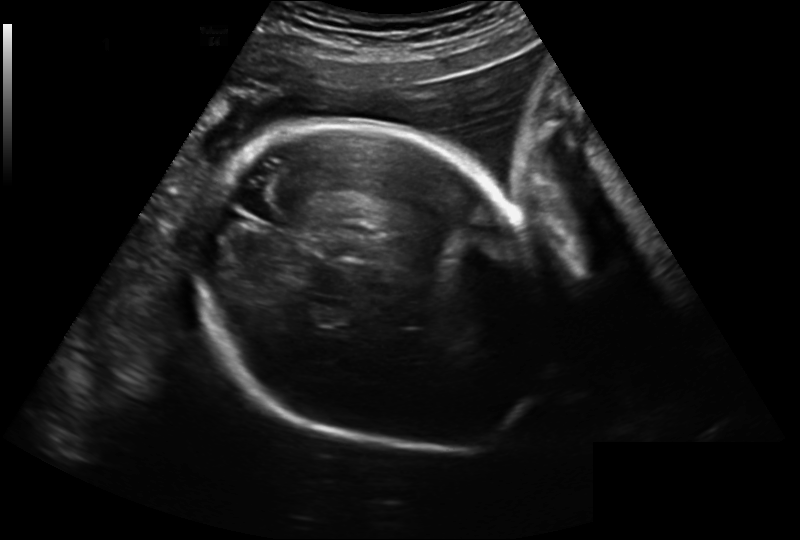
Fetal head ultrasound. Image width: 192.8 mm. Locate the fetal head.

Head: [199,119,552,453]